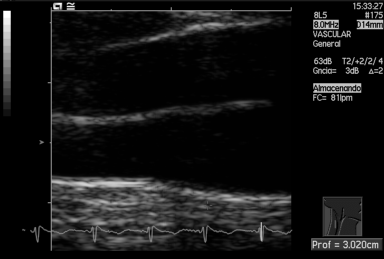
Identify the standard plane in this ultrasound image: fetal abdomen, fetal brain, fetal femur, fetal thorax, maternal cervix, or other. If it's fetal brain and one of the three standard brain planes (trans-thalamic, trans-cerebellum, trans-ventricular), name which.

Other